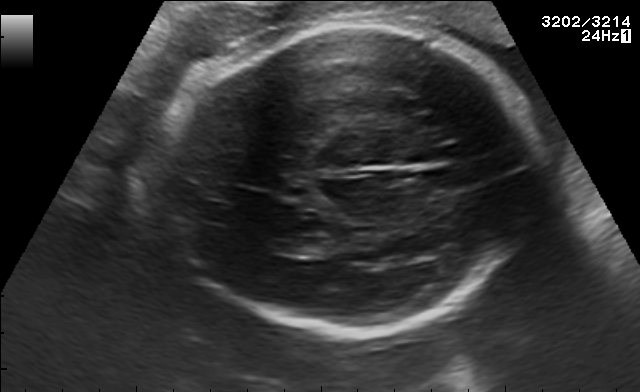
Fetal brain, trans-thalamic plane. Give [x1,y1,x2,y2] bounding boxes for each visible structure among: fetal head, CSP, LV.

Head: [157,23,535,337]
Lateral ventricle: [277,236,331,256]